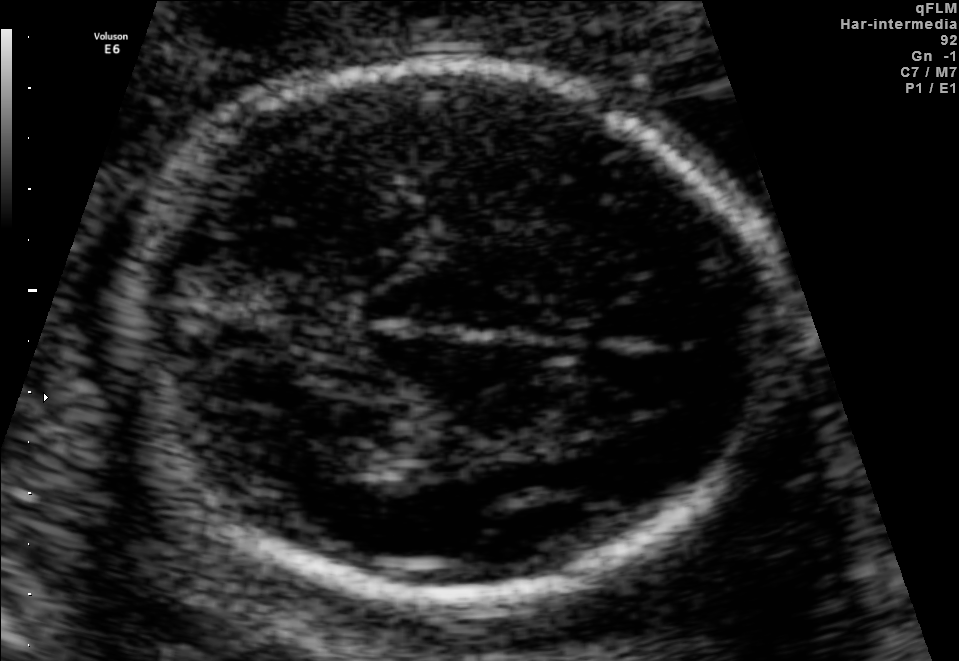
Fetal brain, trans-thalamic plane. Locate the fetal head and, if visible, the cavum septum pellucidum (CSP) and lateral ventricle (LV). Give bounding boxes as [x1,y1,x2,y2].

Head: [130,63,789,596]